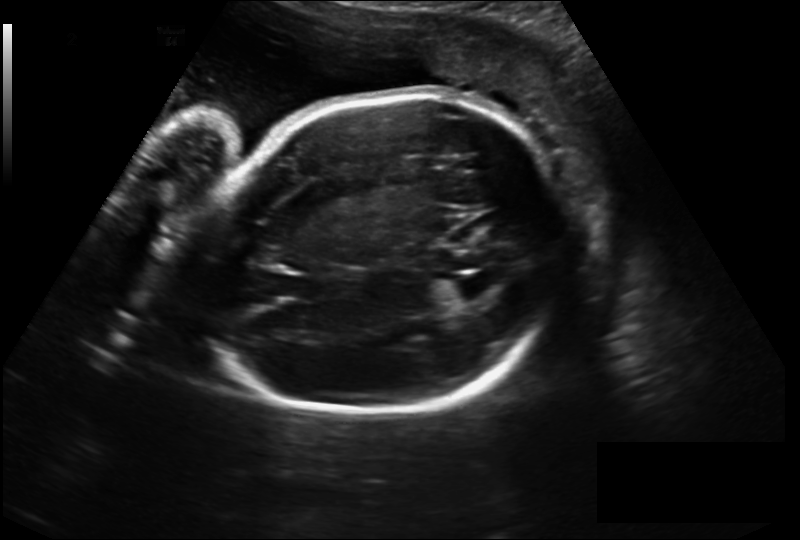
In this fetal head ultrasound, give the bounding box of the lateral ventricle. Image width: 184.2 mm.

[449,267,501,306]